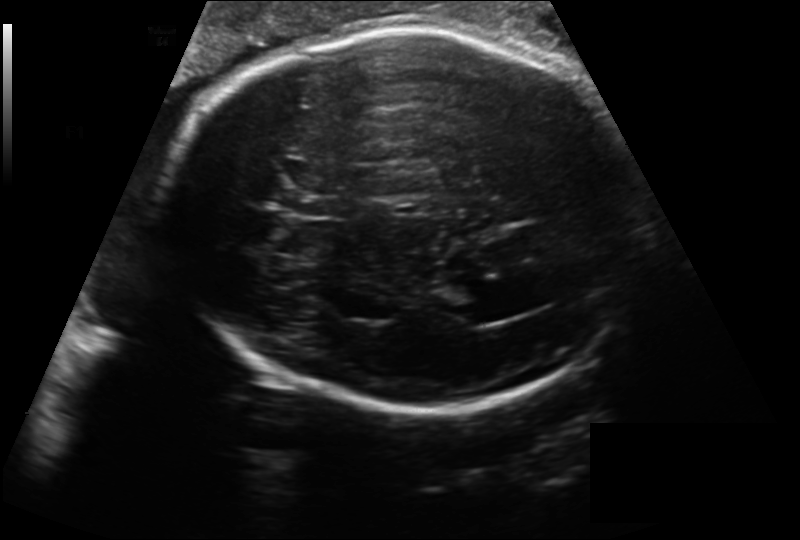
What is the fetal head circumference? Image width is 174.3 mm.

296.4 mm